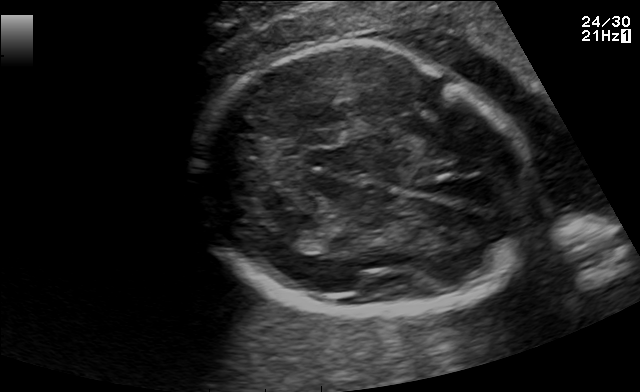
Fetal brain, trans-thalamic plane. Where is the fetal head?

Head bounding box: [196,44,535,320]